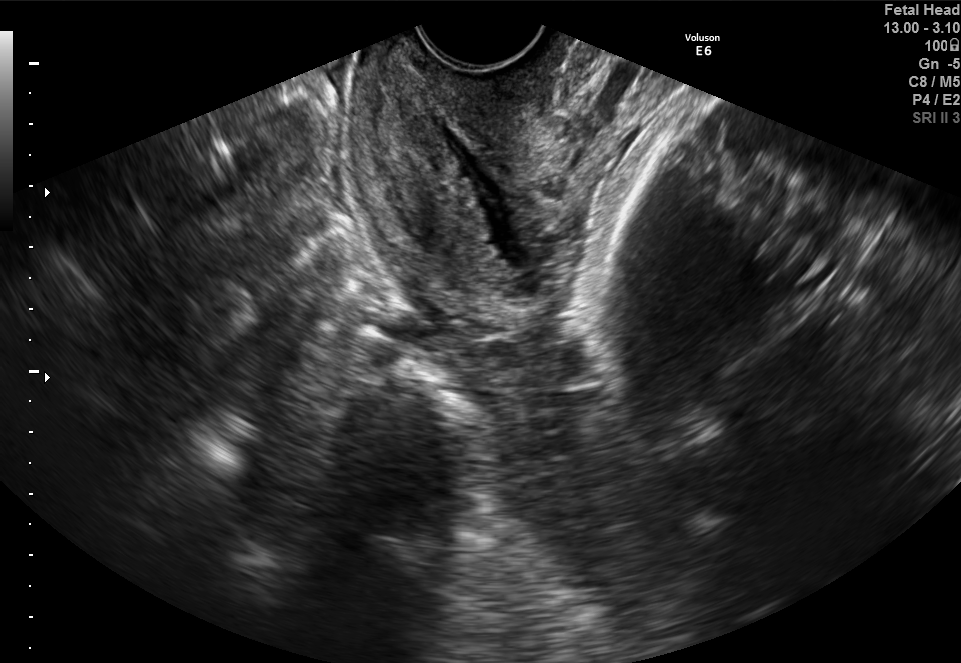
Classify this ultrasound image as one of these — fetal abdomen, fetal brain, fetal femur, fetal thorax, maternal cervix, or other. If it's fetal brain and one of the three standard brain planes (trans-thalamic, trans-cerebellum, trans-ventricular), name which.

Maternal cervix